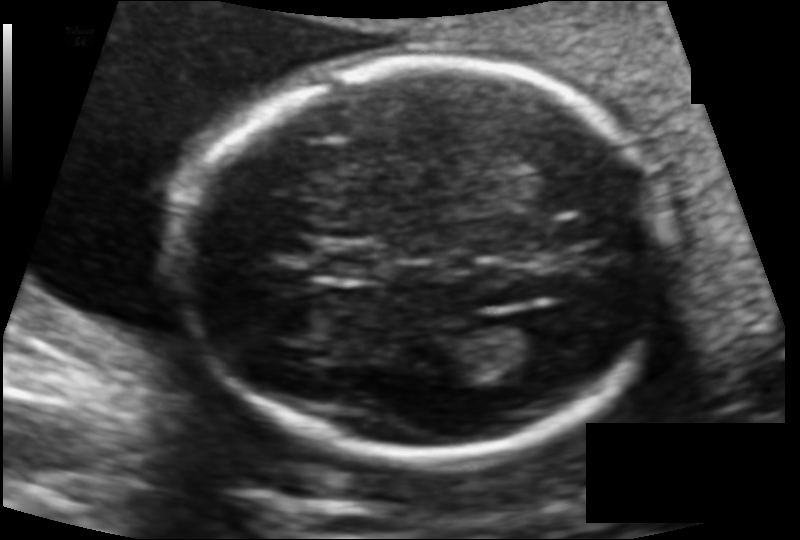
Estimate the fetal head circumference from this 2D ultrasound.

Head circumference: 164.4 mm (image width 91.4 mm).